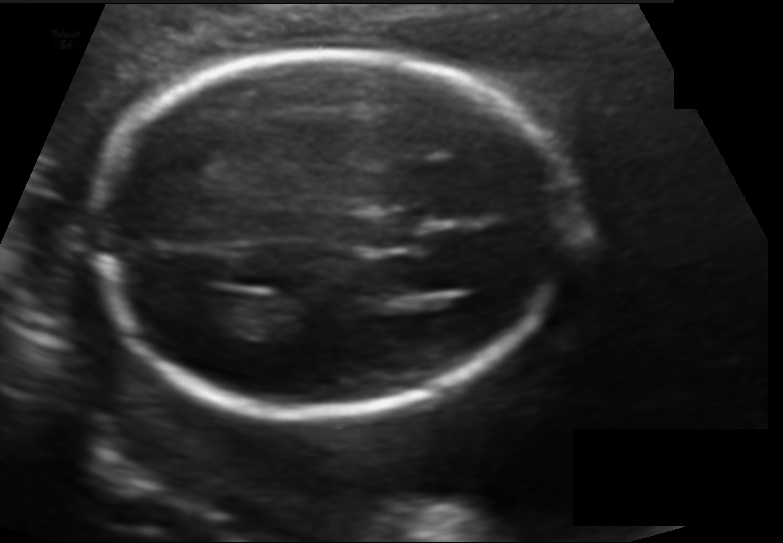
Fetal head ultrasound. Image width: 100.2 mm. Locate the fetal head and, if visible, the cavum septum pellucidum (CSP) and lateral ventricle (LV). Give bounding boxes as [x1,y1,x2,y2].

Head: [93,55,564,412]